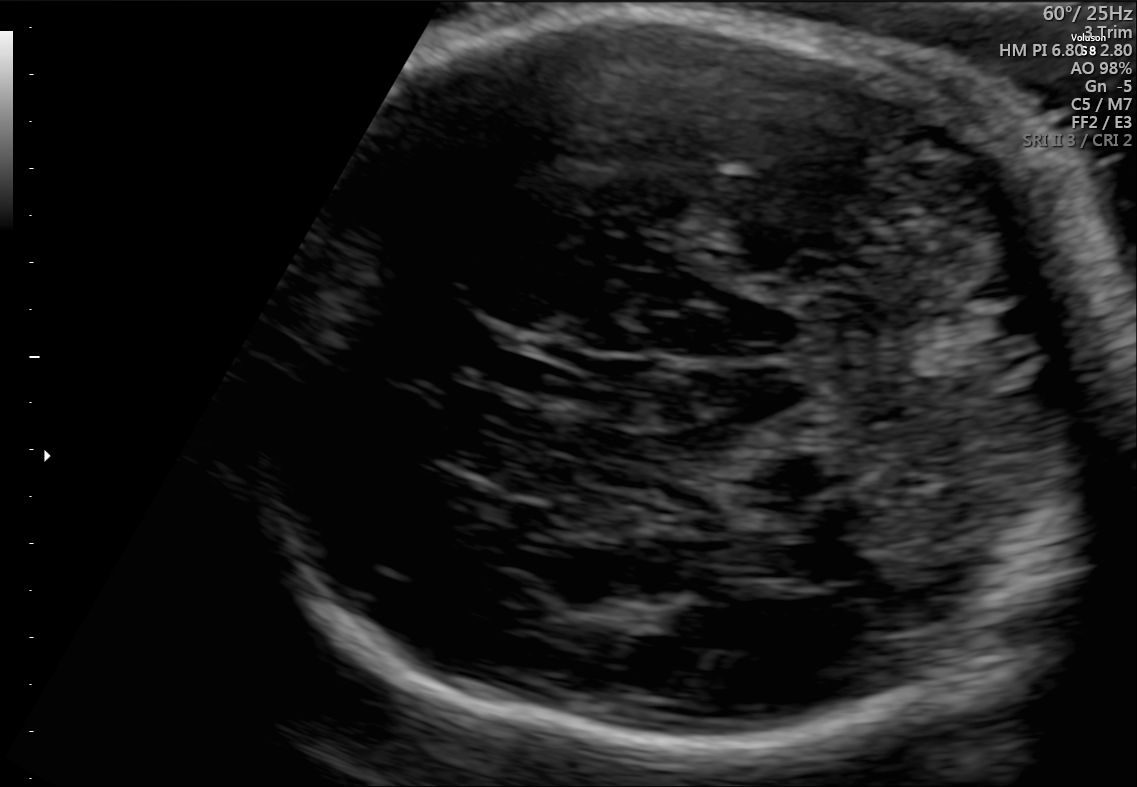
Identify the standard plane in this ultrasound image: fetal abdomen, fetal brain, fetal femur, fetal thorax, maternal cervix, or other. If it's fetal brain and one of the three standard brain planes (trans-thalamic, trans-cerebellum, trans-ventricular), name which.

Fetal brain (trans-cerebellum plane)